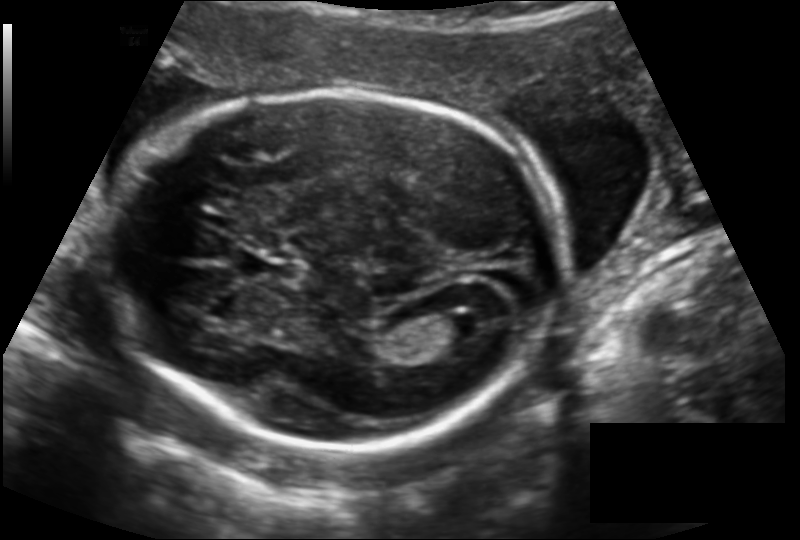
In this fetal head ultrasound, give bounding boxes for the head outline, cavum septum pellucidum (CSP), and lateral ventricle (LV), where visible. Image width: 113.5 mm.

Head: [133,93,555,445]
CSP: [244,251,304,287]
Lateral ventricle: [427,307,482,347]